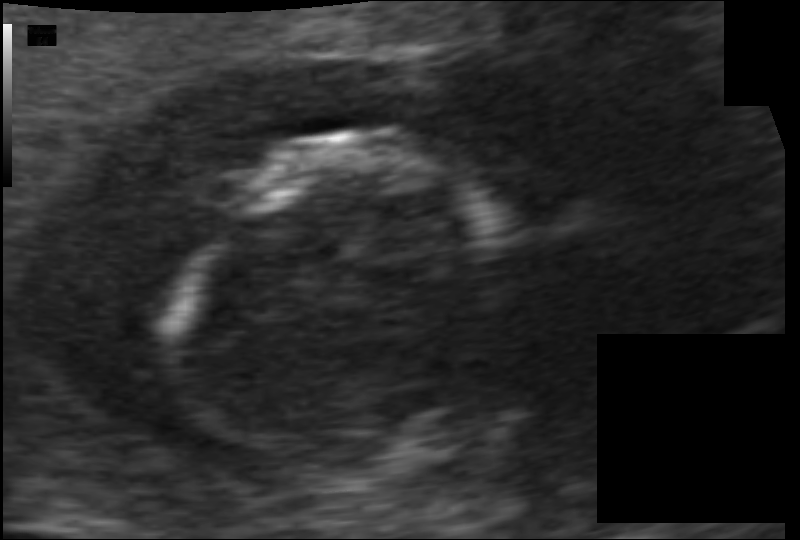
Fetal head ultrasound. Image width: 55.9 mm. Locate the fetal head and, if visible, the cavum septum pellucidum (CSP) and lateral ventricle (LV). Give bounding boxes as [x1,y1,x2,y2].

Head: [180,135,496,457]